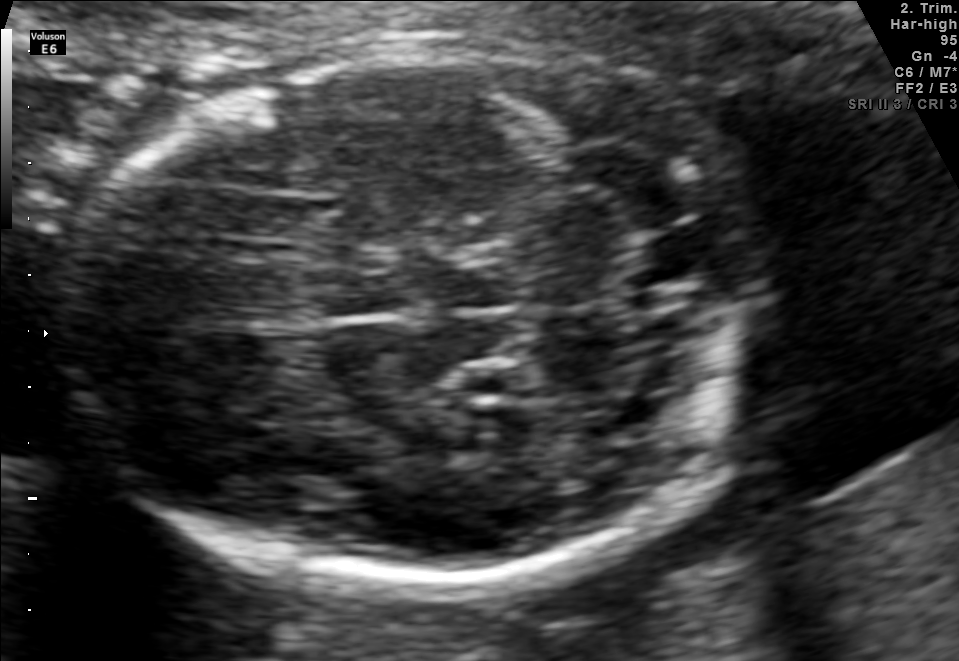
In this fetal brain, trans-cerebellum plane, give bounding boxes for the head outline, cavum septum pellucidum (CSP), and lateral ventricle (LV), where visible.

Head: [69,49,764,592]